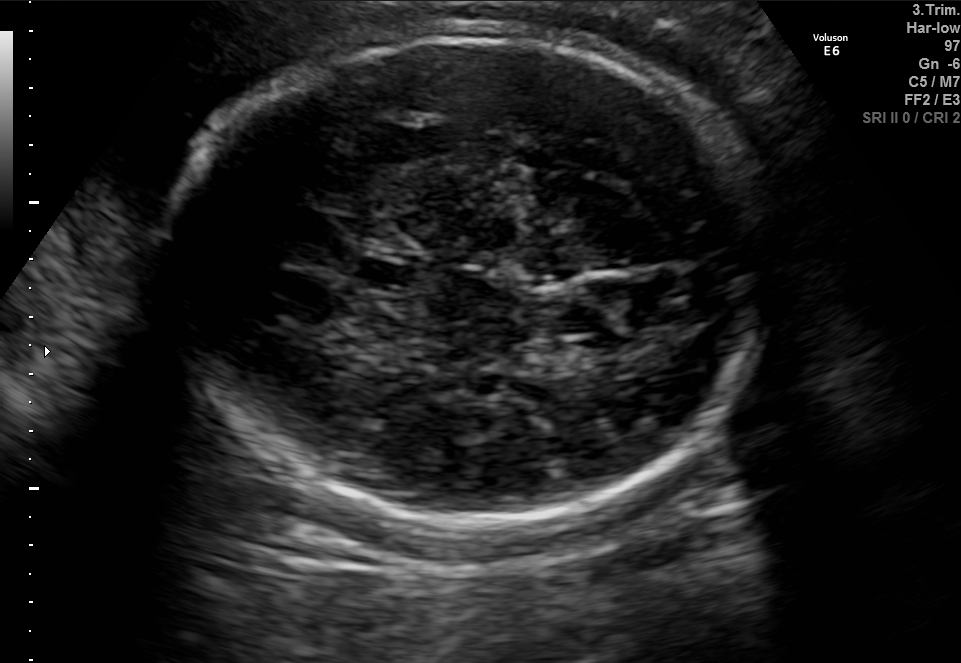
In this fetal brain, trans-thalamic plane, give the bounding box of the fetal head.

[165,32,780,533]